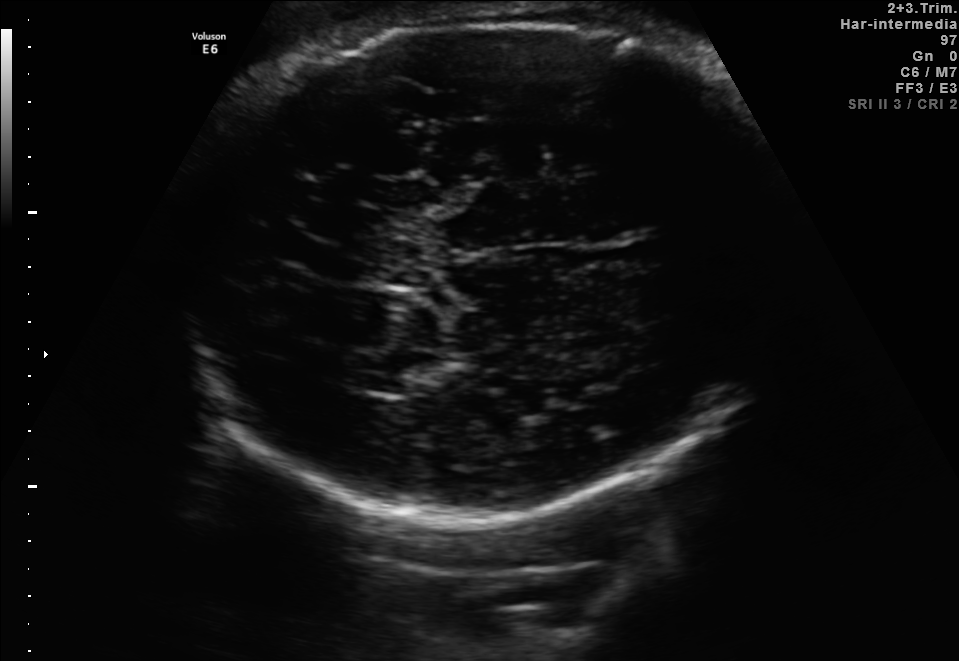
Which standard ultrasound plane is shown: fetal abdomen, fetal brain, fetal femur, fetal thorax, maternal cervix, or other? If it's fetal brain and one of the three standard brain planes (trans-thalamic, trans-cerebellum, trans-ventricular), name which.

Fetal brain